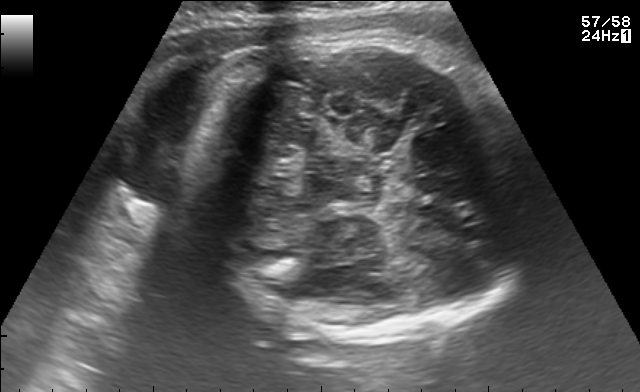
Classify this ultrasound image as one of these — fetal abdomen, fetal brain, fetal femur, fetal thorax, maternal cervix, or other. If it's fetal brain and one of the three standard brain planes (trans-thalamic, trans-cerebellum, trans-ventricular), name which.

Fetal brain (trans-thalamic plane)